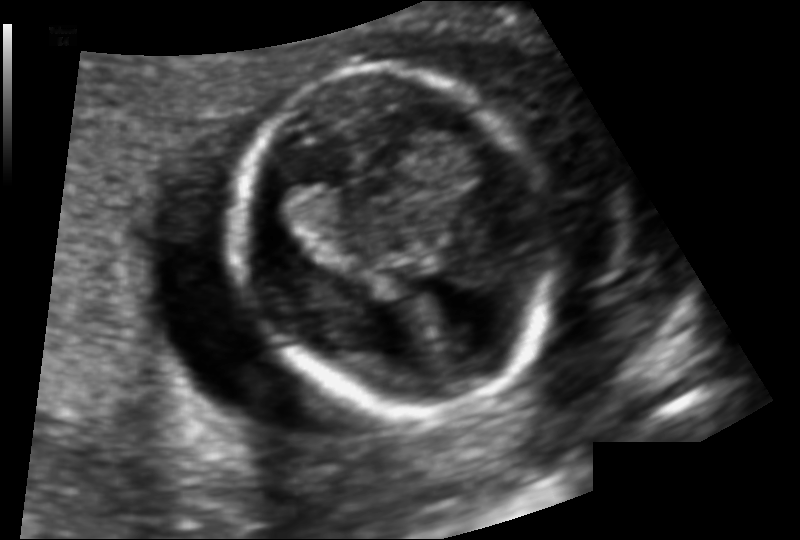
Fetal head ultrasound. Image width: 85.7 mm. Give [x1,y1,x2,y2] bounding boxes for each visible structure among: fetal head, CSP, LV.

Head: [234,63,546,410]